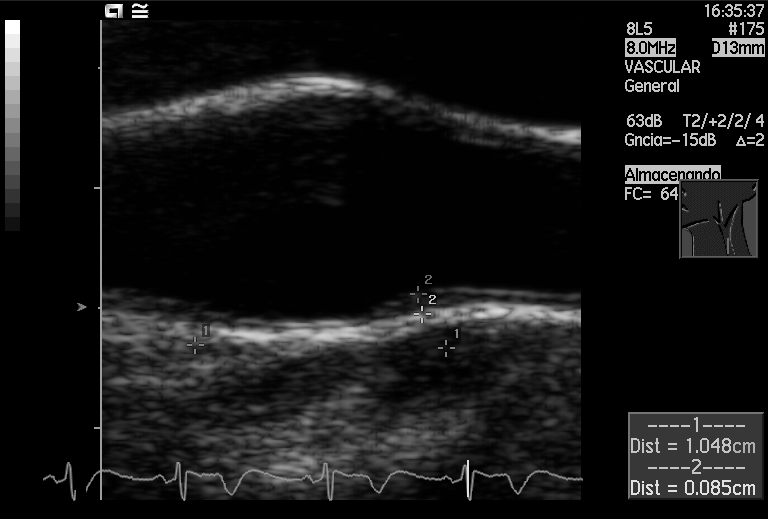
Which standard ultrasound plane is shown: fetal abdomen, fetal brain, fetal femur, fetal thorax, maternal cervix, or other? If it's fetal brain and one of the three standard brain planes (trans-thalamic, trans-cerebellum, trans-ventricular), name which.

Other